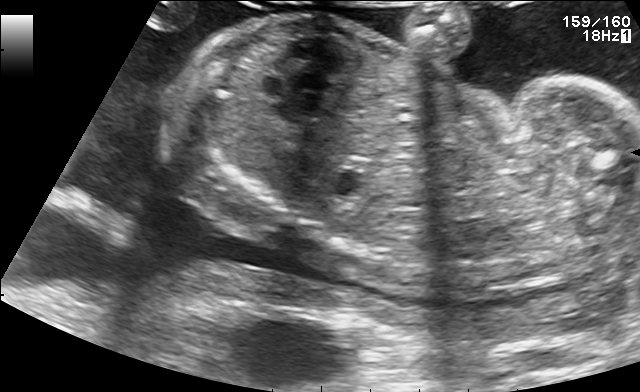
Classify this ultrasound image as one of these — fetal abdomen, fetal brain, fetal femur, fetal thorax, maternal cervix, or other. If it's fetal brain and one of the three standard brain planes (trans-thalamic, trans-cerebellum, trans-ventricular), name which.

Other